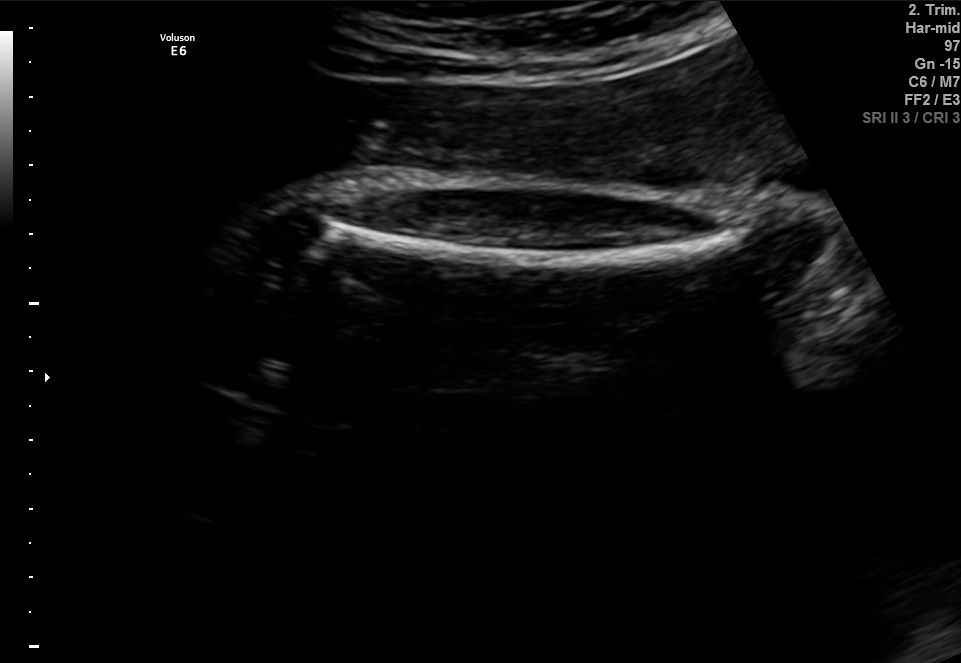
Which standard ultrasound plane is shown: fetal abdomen, fetal brain, fetal femur, fetal thorax, maternal cervix, or other? If it's fetal brain and one of the three standard brain planes (trans-thalamic, trans-cerebellum, trans-ventricular), name which.

Fetal femur